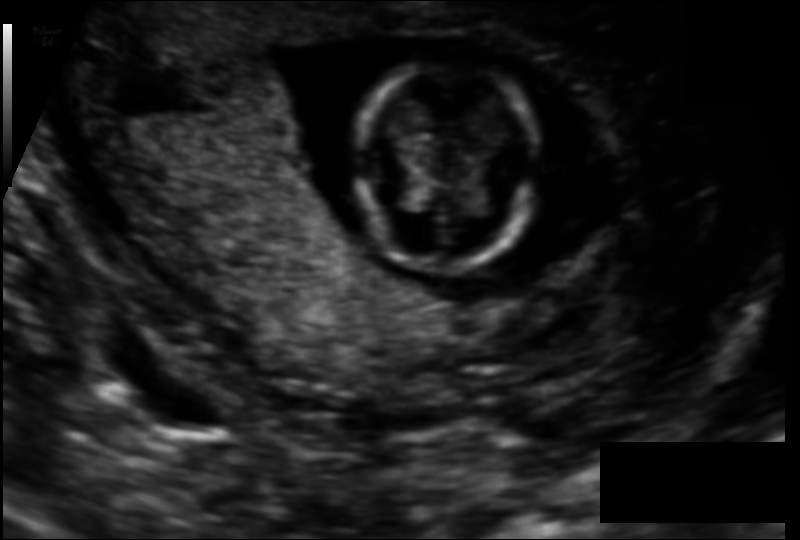
Fetal head ultrasound. Image width: 88.1 mm. Where is the fetal head?

Head bounding box: [355,61,538,271]